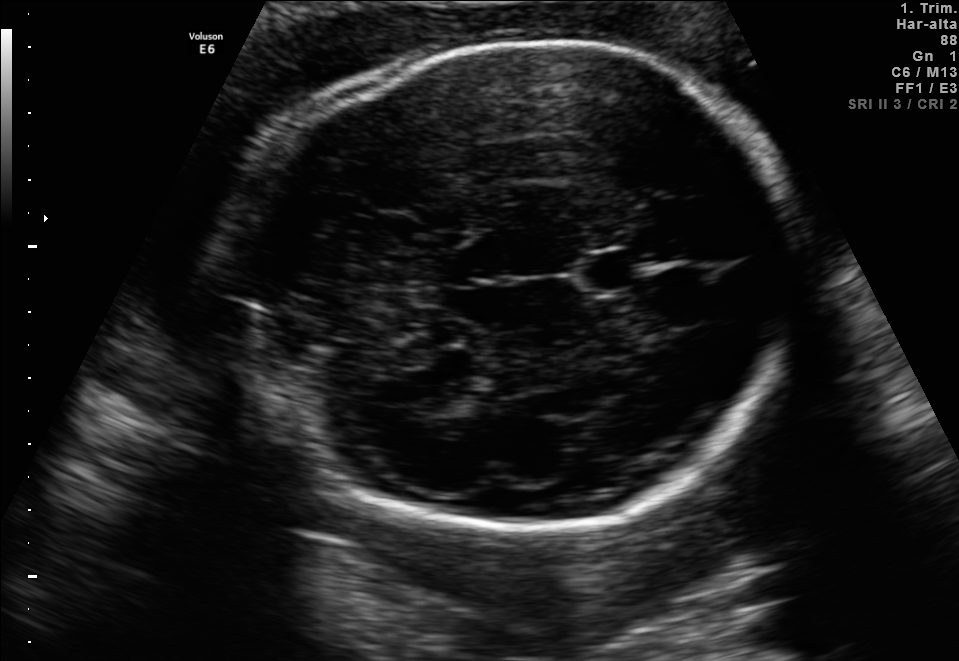
Fetal brain, trans-thalamic plane. Locate the cavum septum pellucidum.

CSP: [582,248,640,293]